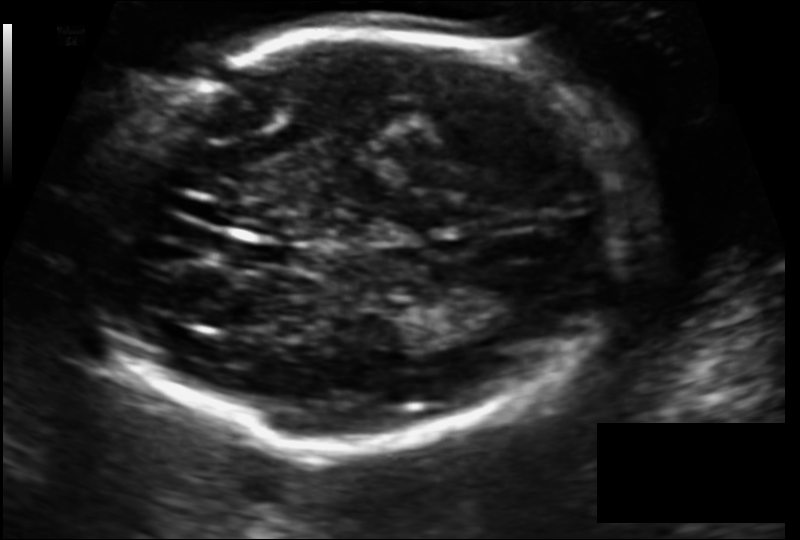
Fetal head ultrasound. Image width: 98.9 mm. Give [x1,y1,x2,y2] bounding boxes for each visible structure among: fetal head, CSP, LV.

Head: [89,33,627,444]
Lateral ventricle: [459,261,555,331]